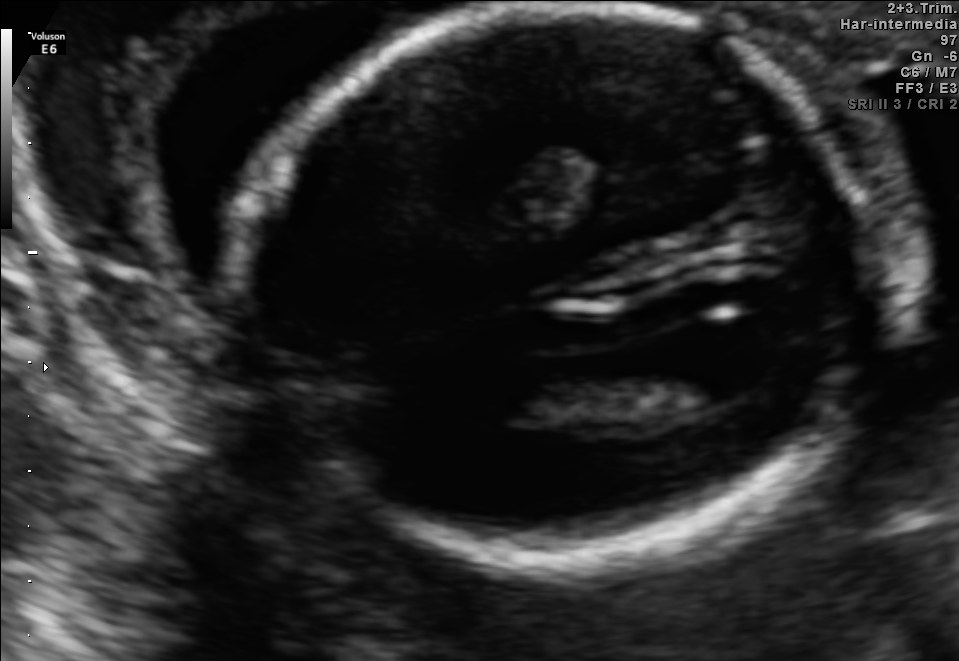
Fetal brain, trans-ventricular plane. Give [x1,y1,x2,y2] bounding boxes for each visible structure among: fetal head, CSP, LV.

Head: [227,4,884,579]